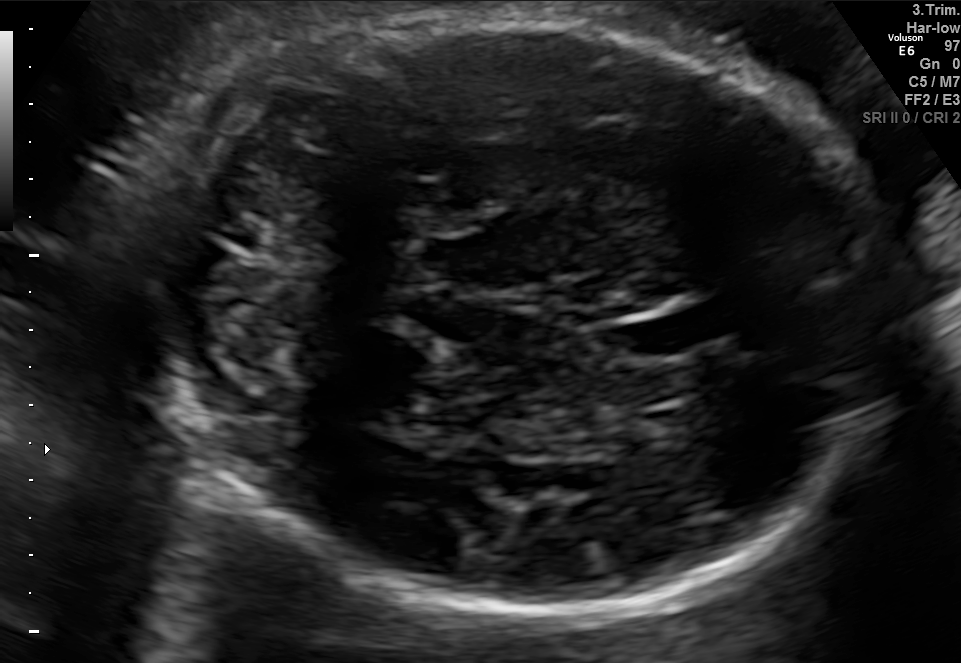
Fetal brain, trans-cerebellum plane. Where is the cavum septum pellucidum?

CSP bounding box: [596,306,694,372]